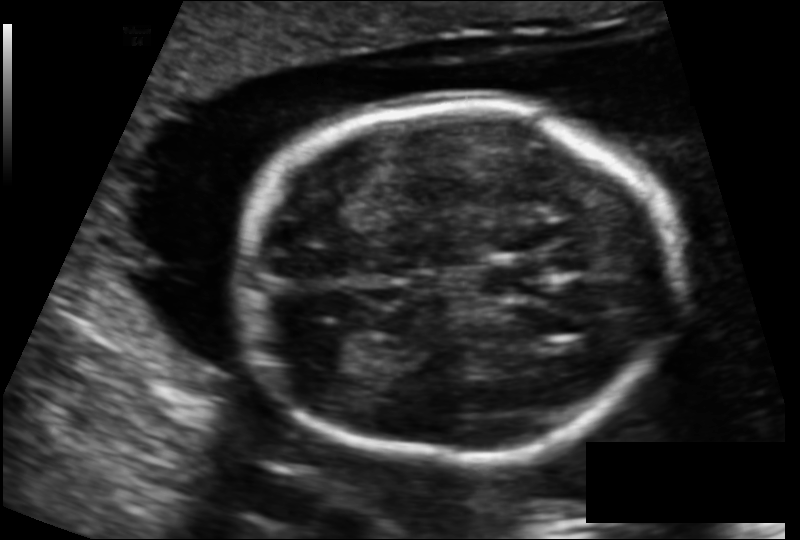
Fetal head ultrasound. Image width: 104.4 mm. Where is the fetal head?

Head bounding box: [239,105,677,462]